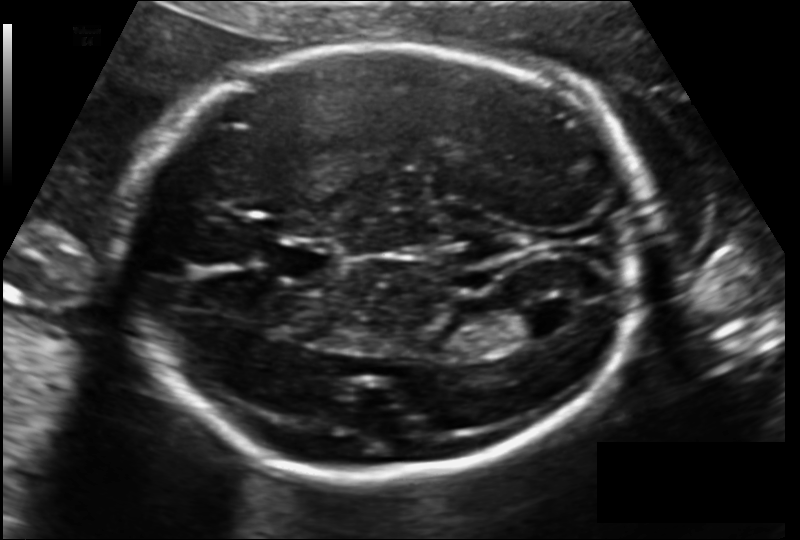
Fetal head ultrasound. Image width: 118.5 mm. Where is the cavum septum pellucidum?

CSP bounding box: [274,244,340,281]